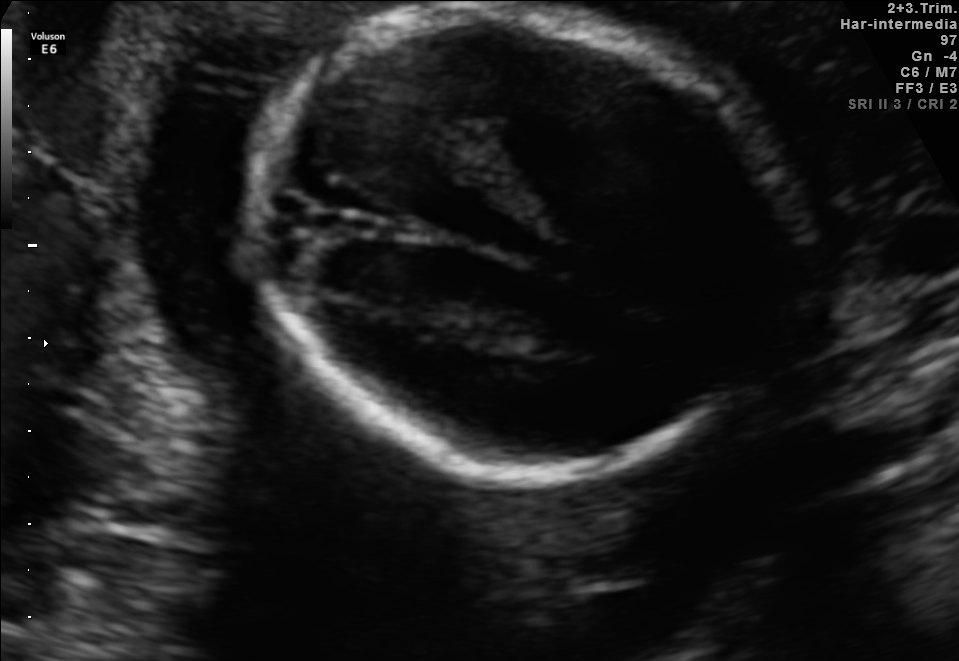
Which standard ultrasound plane is shown: fetal abdomen, fetal brain, fetal femur, fetal thorax, maternal cervix, or other? If it's fetal brain and one of the three standard brain planes (trans-thalamic, trans-cerebellum, trans-ventricular), name which.

Fetal brain (trans-thalamic plane)